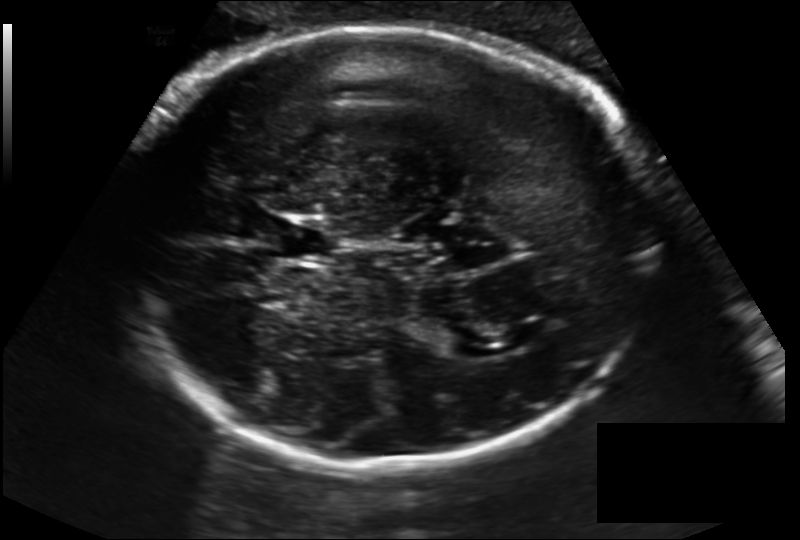
Fetal head ultrasound. Image width: 155.1 mm. Where is the lateral ventricle?

Lateral ventricle bounding box: [431,323,481,358]